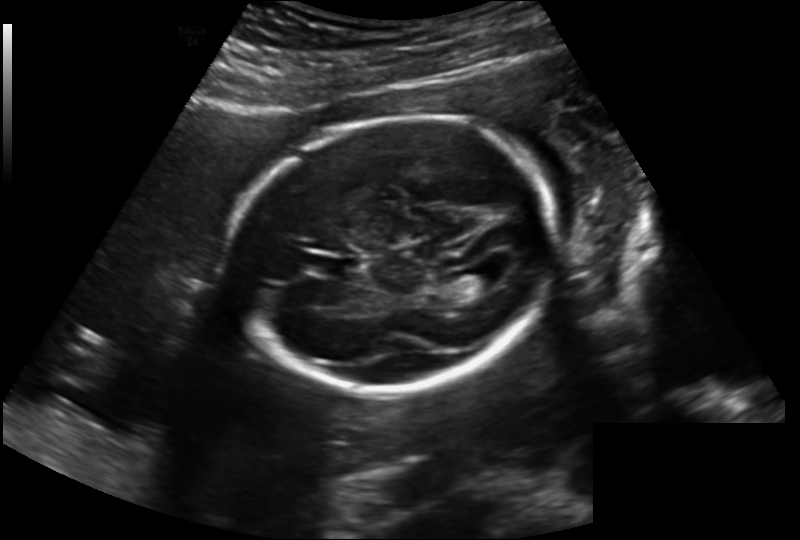
Estimate the fetal head circumference from this 2D ultrasound.

Head circumference: 194.6 mm (image width 161.6 mm).